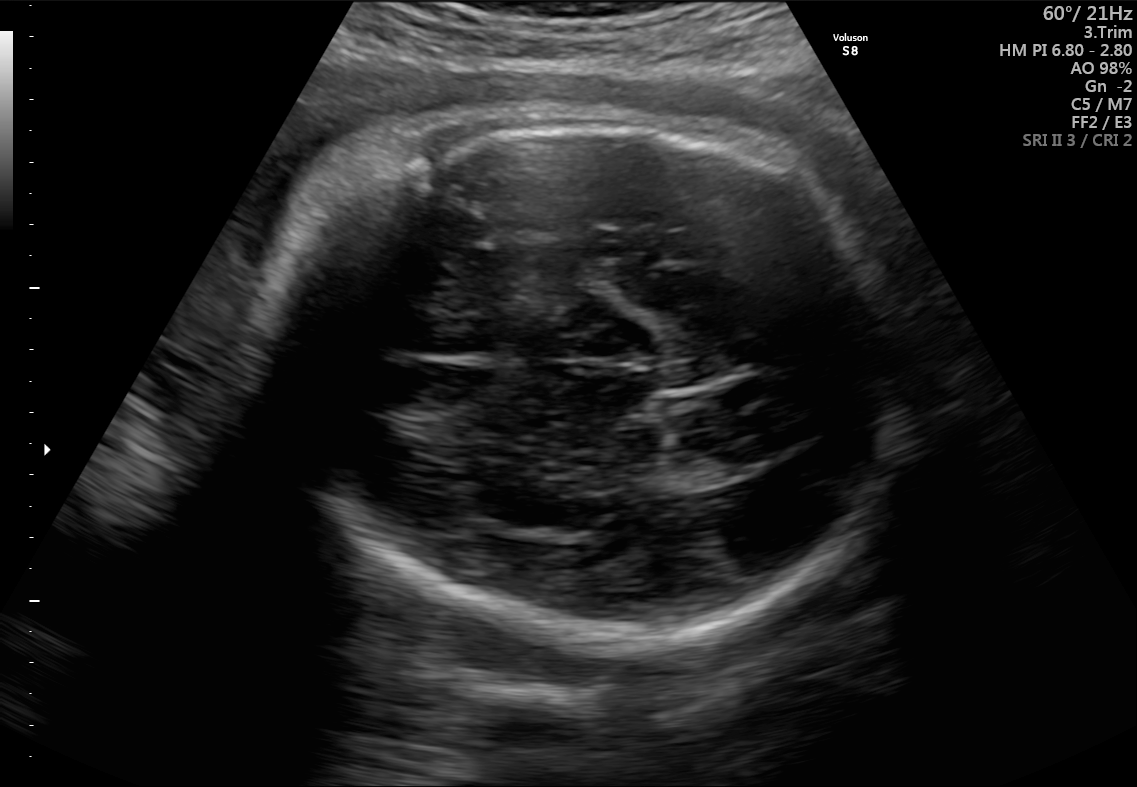
Fetal brain, trans-thalamic plane. Where is the lateral ventricle?

Lateral ventricle bounding box: [706,430,779,486]